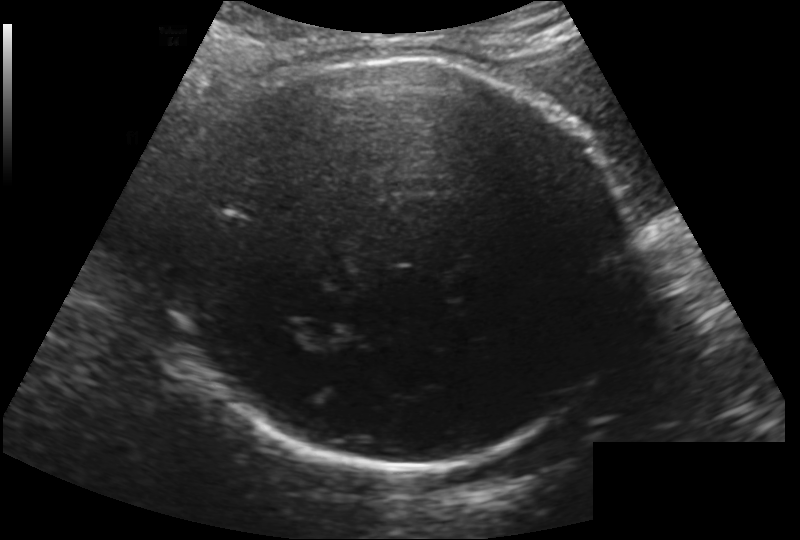
What is the fetal head circumference? Image width is 160.1 mm.

284.1 mm